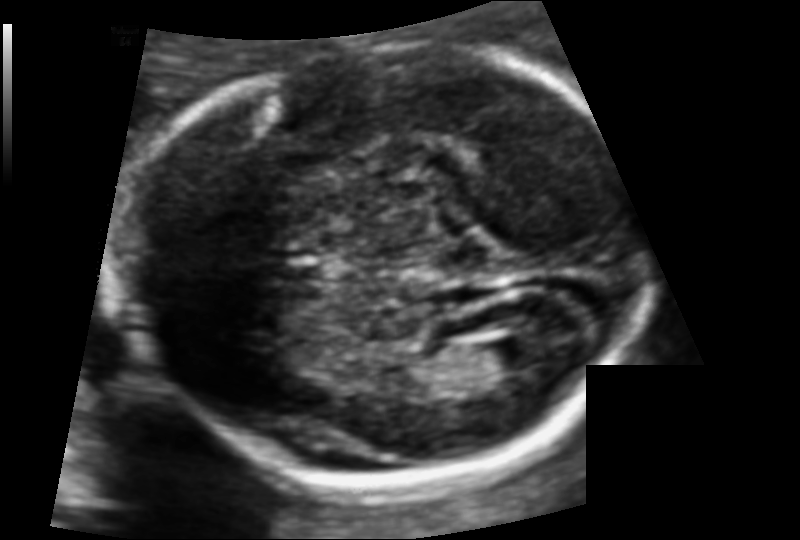
Fetal head ultrasound. Image width: 84.2 mm. Locate the fetal head.

Head: [128,51,649,492]